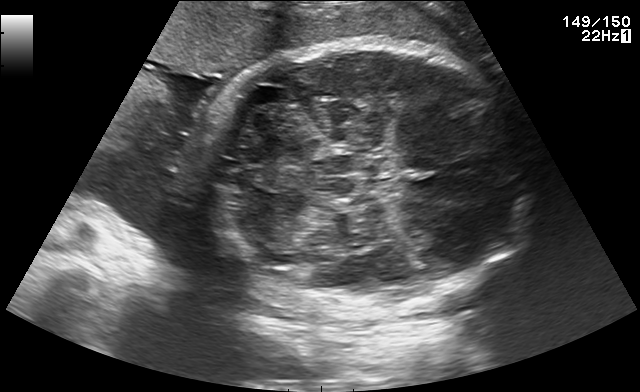
Fetal brain, trans-cerebellum plane. Locate the fetal head.

Head: [202,41,528,308]